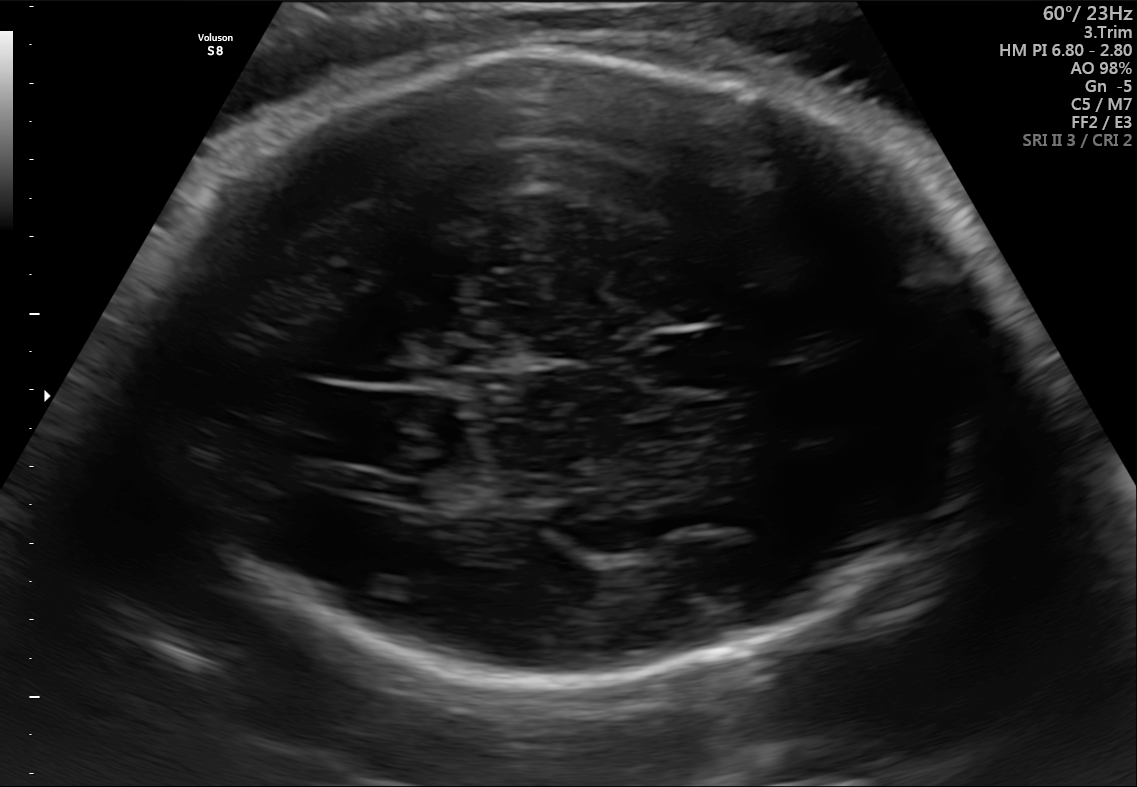
In this fetal brain, trans-thalamic plane, give the bounding box of the lateral ventricle.

[372,470,438,514]